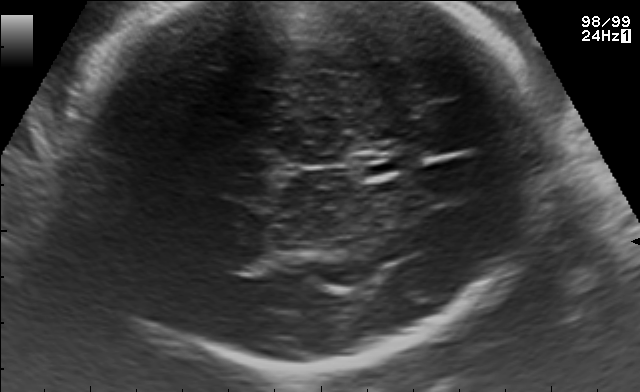
Fetal brain, trans-thalamic plane. Give [x1,y1,x2,y2] bounding boxes for each visible structure among: CSP, LV.

CSP: [356,152,406,178]